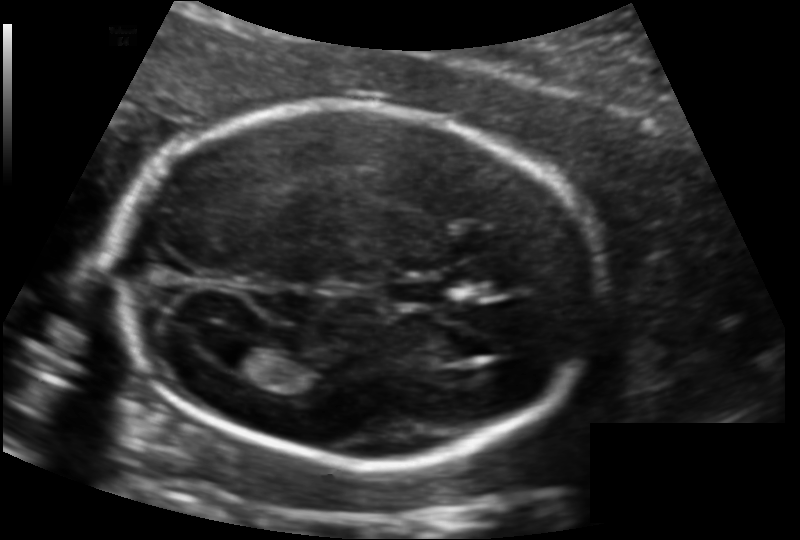
Fetal head ultrasound. Image width: 107.1 mm. Locate the lateral ventricle.

Lateral ventricle: [214,338,280,382]